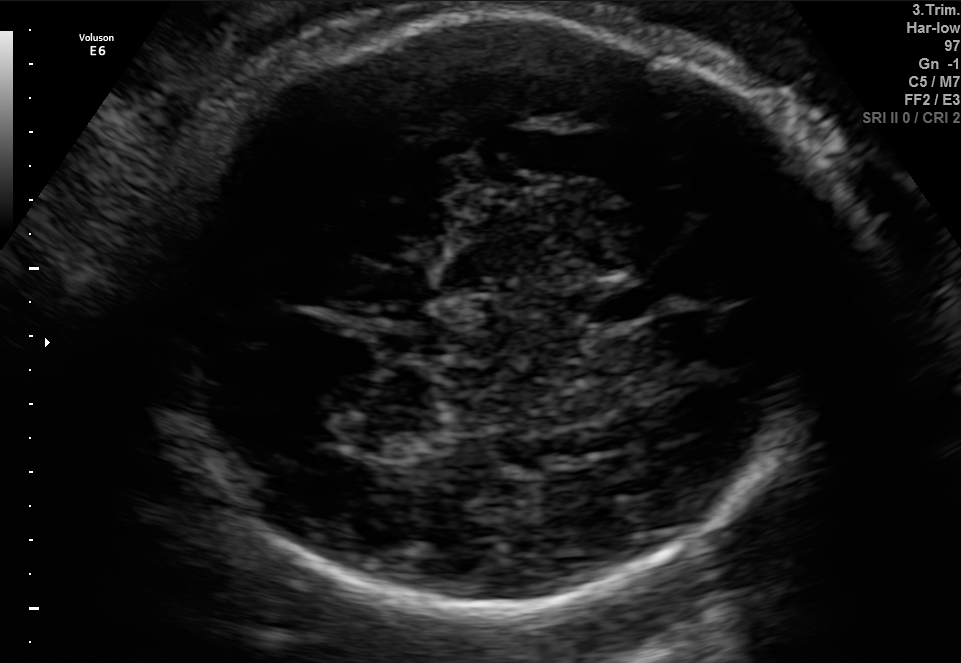
In this fetal brain, trans-thalamic plane, give the bounding box of the cavum septum pellucidum.

[578,281,657,336]